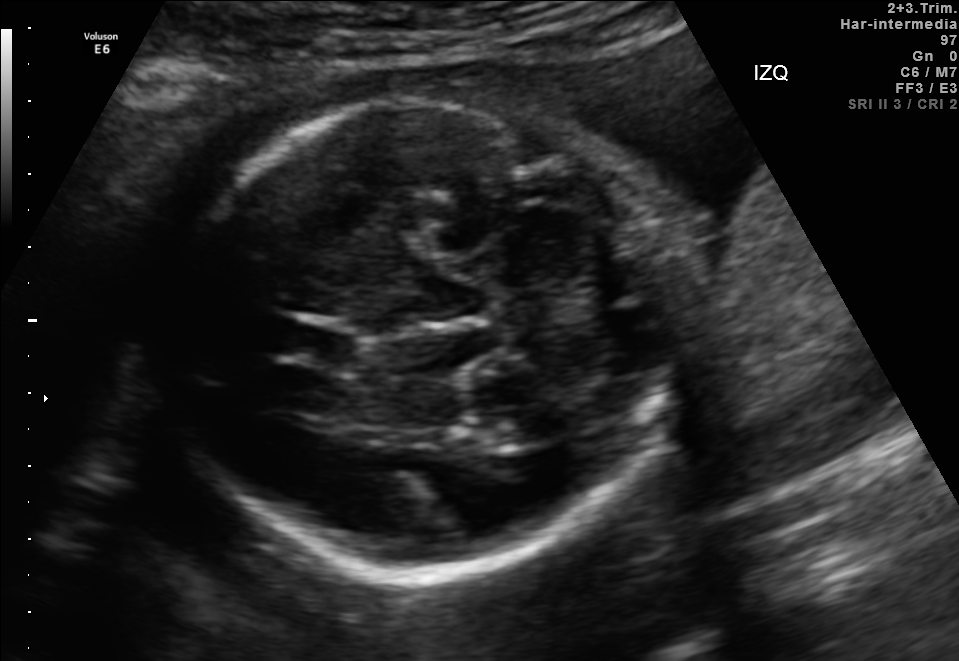
In this fetal brain, trans-cerebellum plane, give the bounding box of the fetal head.

[169,94,704,577]